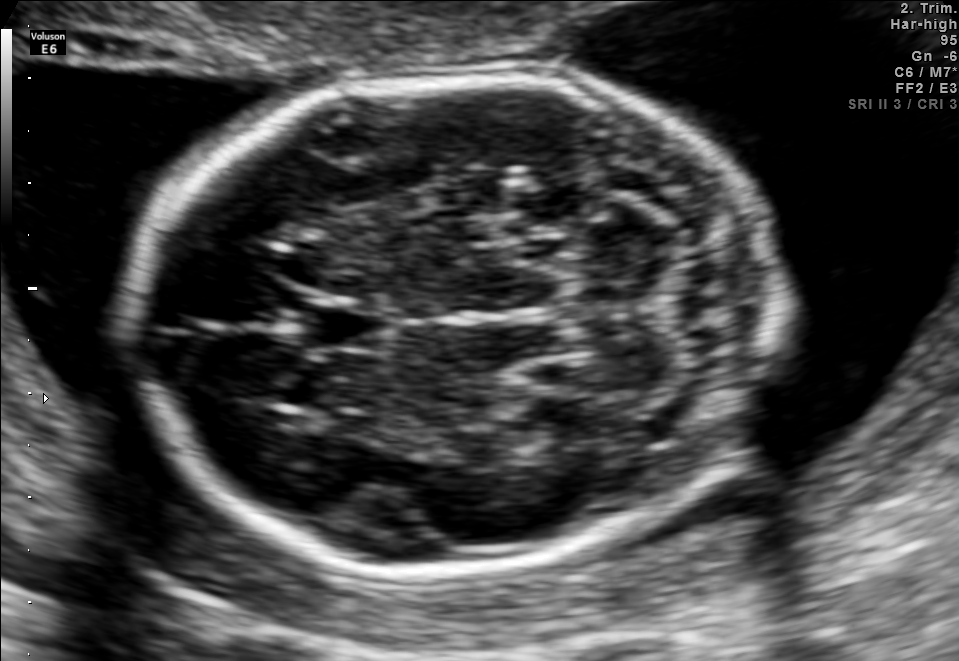
Fetal brain, trans-cerebellum plane. Give [x1,y1,x2,y2] bounding boxes for each visible structure among: fetal head, CSP, LV.

Head: [133,70,778,569]
CSP: [294,297,389,353]